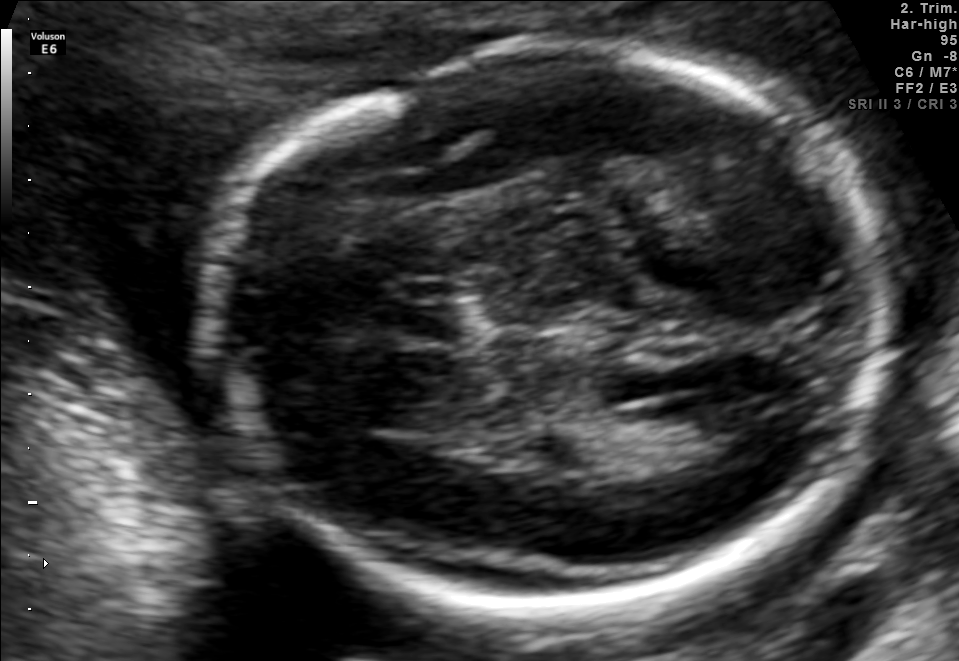
Fetal brain, trans-ventricular plane. Locate the fetal head and, if visible, the cavum septum pellucidum (CSP) and lateral ventricle (LV). Give bounding boxes as [x1,y1,x2,y2].

Head: [194,37,909,610]
CSP: [376,289,486,346]
Lateral ventricle: [669,375,789,473]